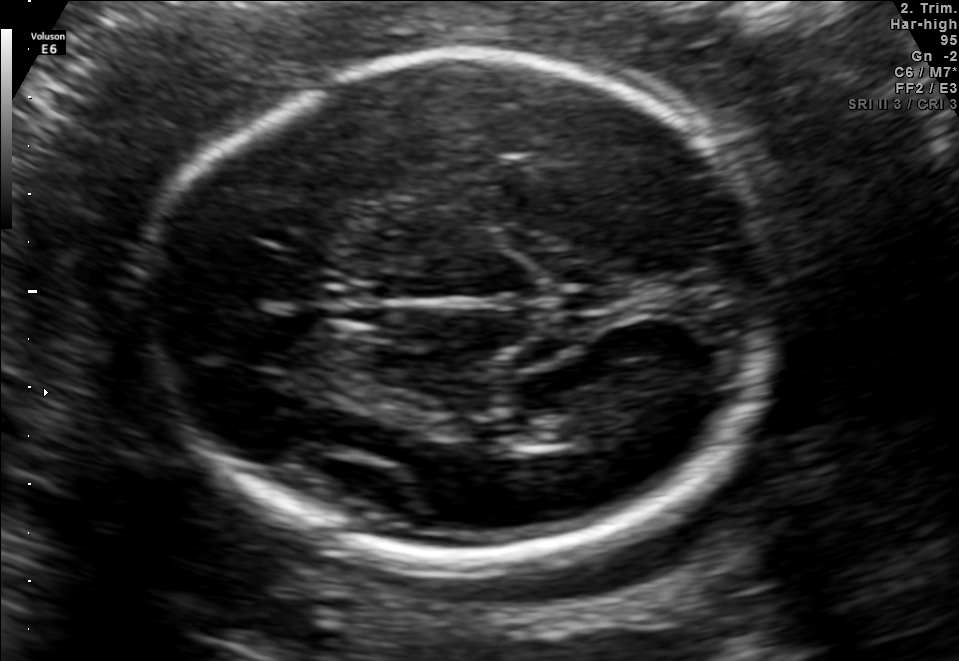
Fetal brain, trans-thalamic plane. Locate the fetal head.

Head: [145,49,768,560]